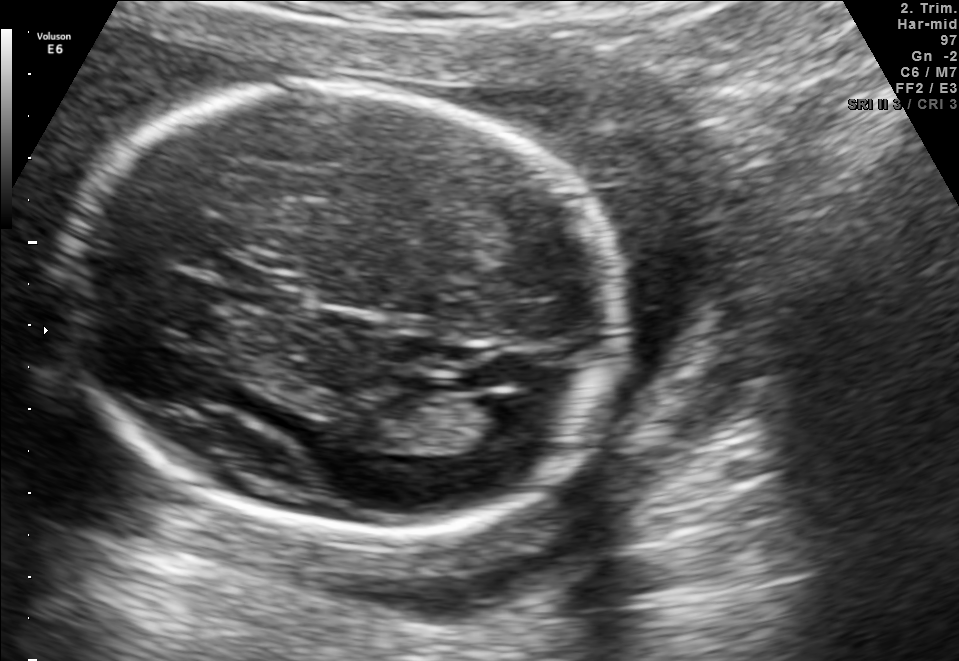
Fetal brain, trans-ventricular plane. Locate the fetal head.

Head: [50,75,633,540]